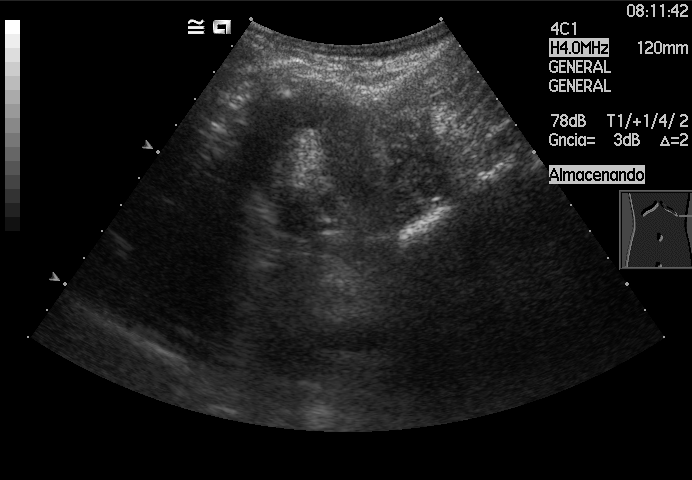
Identify the standard plane in this ultrasound image: fetal abdomen, fetal brain, fetal femur, fetal thorax, maternal cervix, or other. If it's fetal brain and one of the three standard brain planes (trans-thalamic, trans-cerebellum, trans-ventricular), name which.

Other